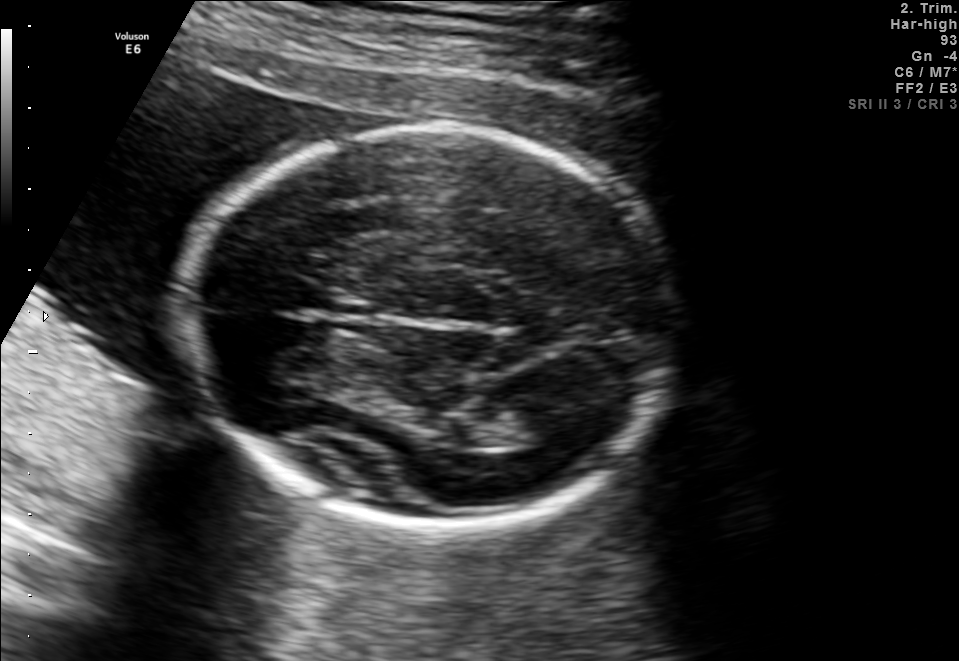
Fetal brain, trans-thalamic plane. Locate the lateral ventricle.

Lateral ventricle: [490,405,578,450]